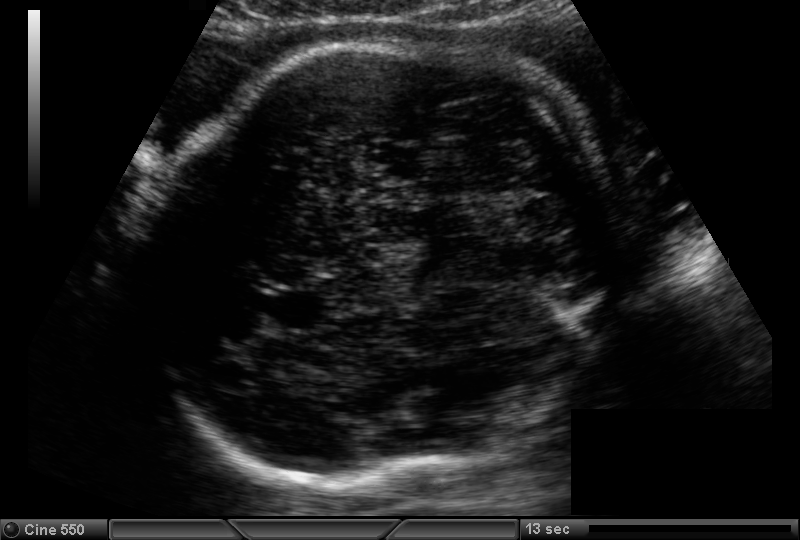
Estimate the fetal head circumference from this 2D ultrasound. Image width: 144.1 mm.

Head circumference: 268.8 mm.